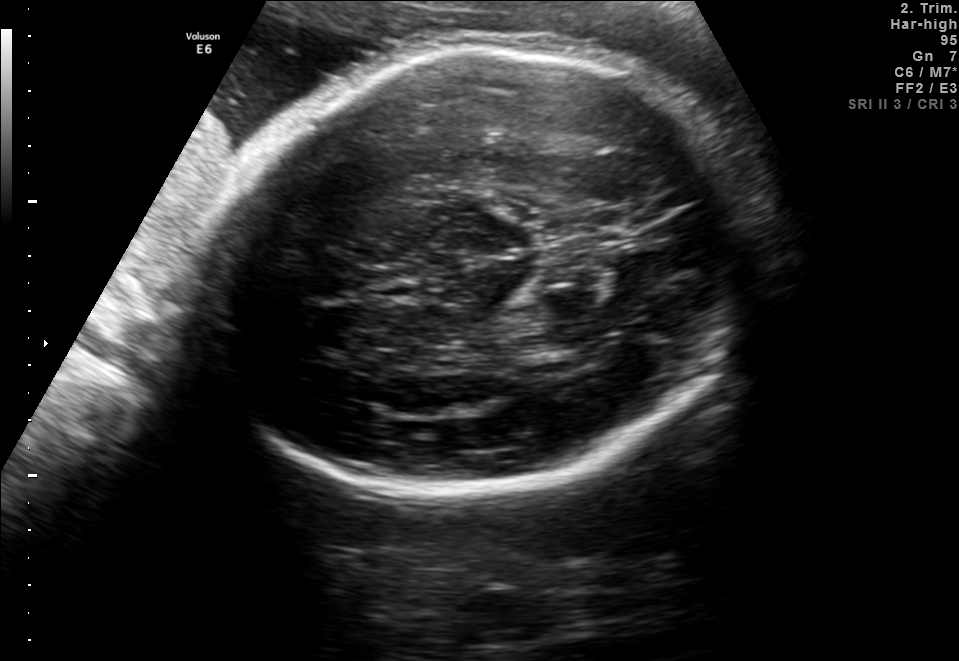
In this fetal brain, trans-thalamic plane, give bounding boxes for the head outline, cavum septum pellucidum (CSP), and lateral ventricle (LV), where visible.

Head: [199,41,754,498]